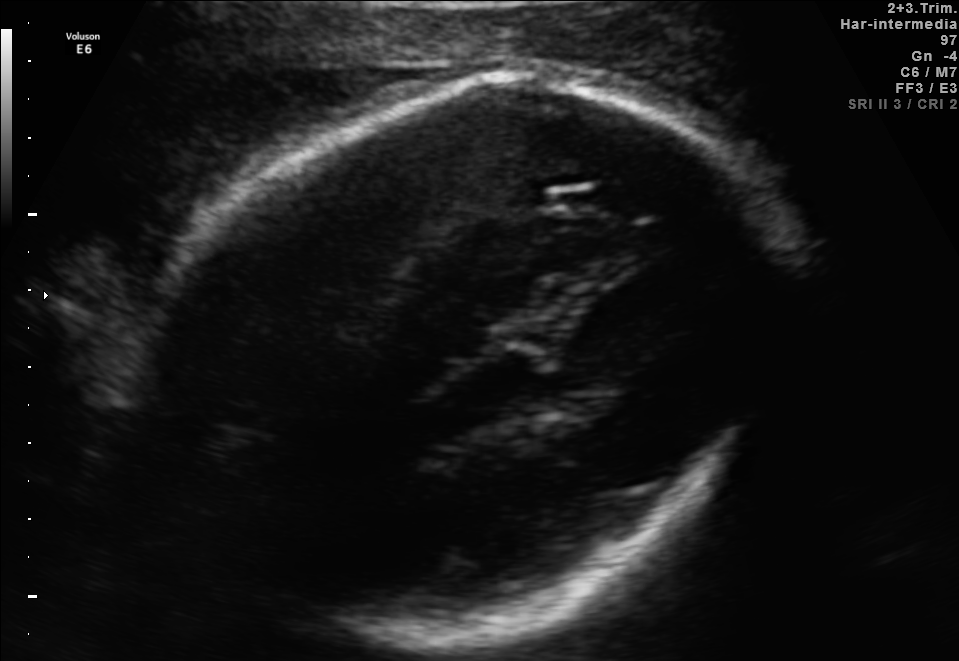
This is a 2D ultrasound frame. Does it show fetal abdomen, fetal brain, fetal femur, fetal thorax, maternal cervix, or other? If it's fetal brain and one of the three standard brain planes (trans-thalamic, trans-cerebellum, trans-ventricular), name which.

Fetal brain